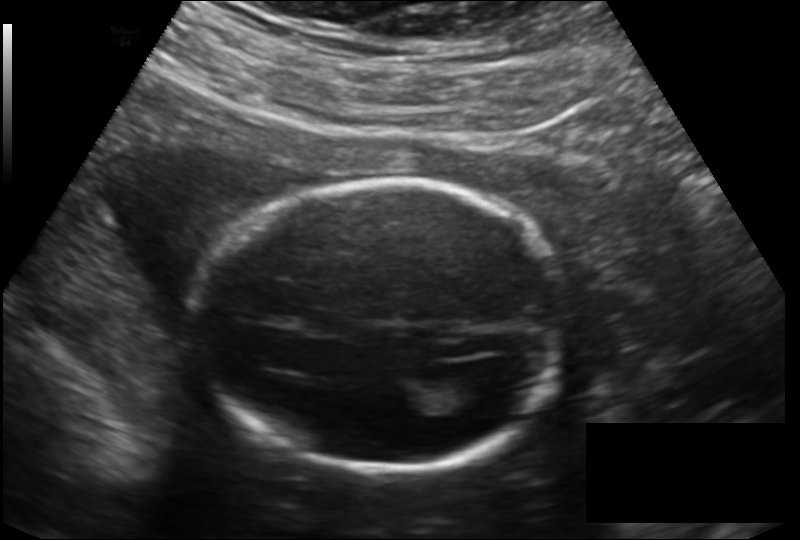
Estimate the fetal head circumference from this 2D ultrasound. Image width: 133.1 mm.

Head circumference: 179.0 mm.